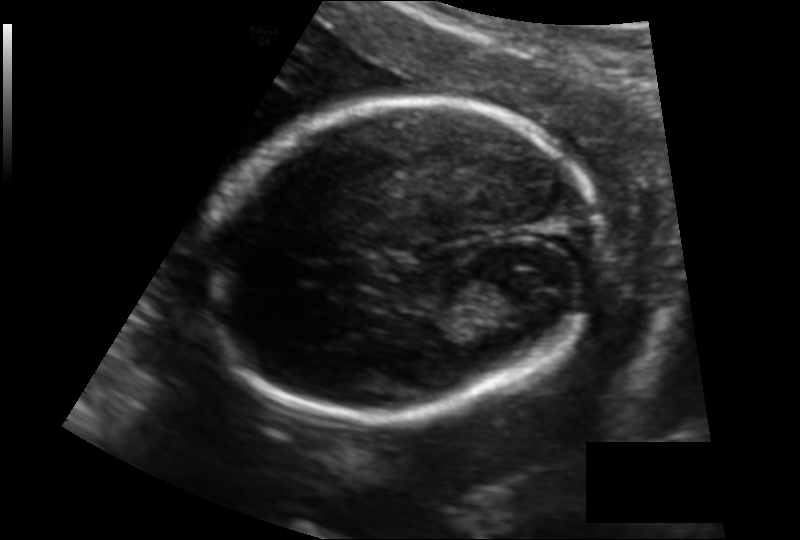
Fetal head ultrasound. Image width: 112.2 mm. Locate the fetal head and, if visible, the cavum septum pellucidum (CSP) and lateral ventricle (LV). Give bounding boxes as [x1,y1,x2,y2].

Head: [199,102,600,420]